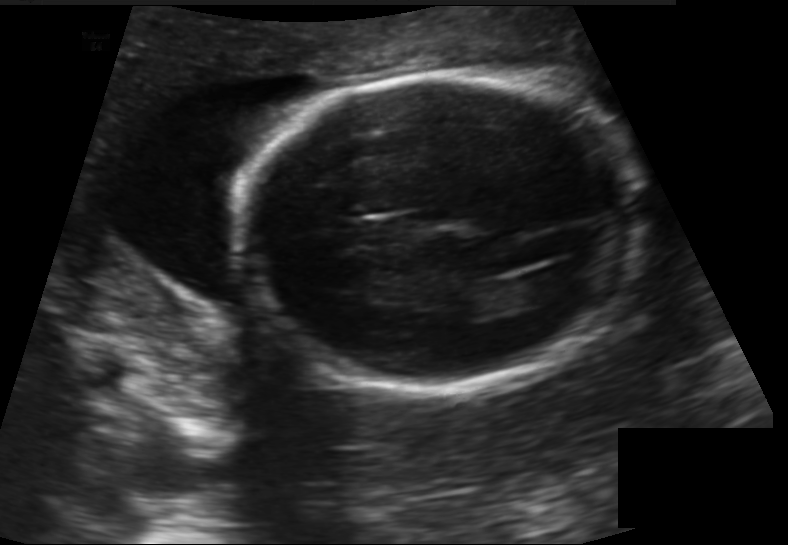
From this fetal ultrasound, estimate the head circumference (image width 122.2 mm).

Head circumference: 177.6 mm.